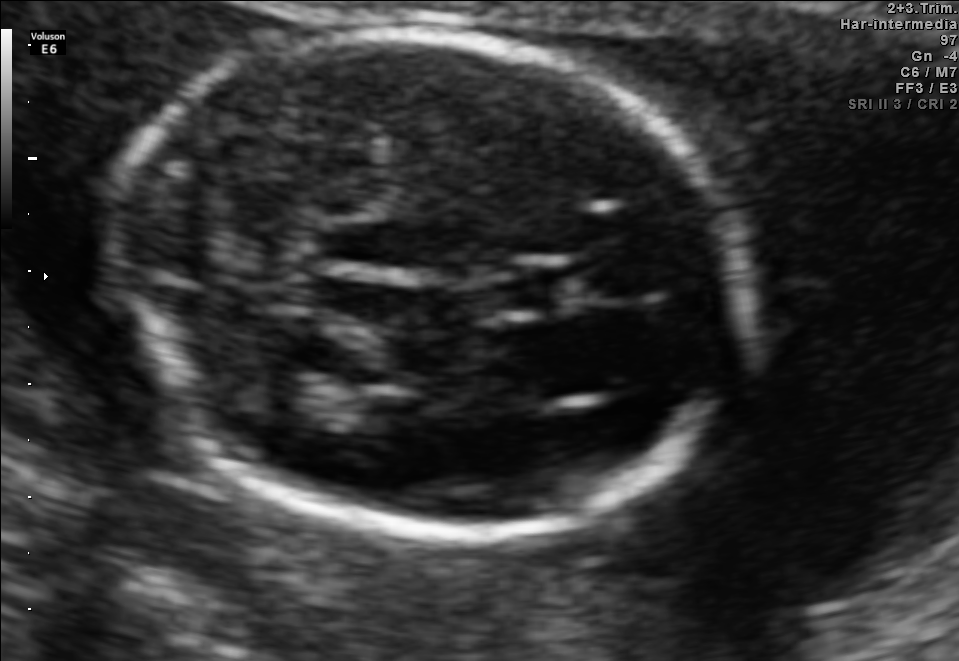
Fetal brain, trans-thalamic plane. Where is the cavum septum pellucidum?

CSP bounding box: [492,268,559,307]